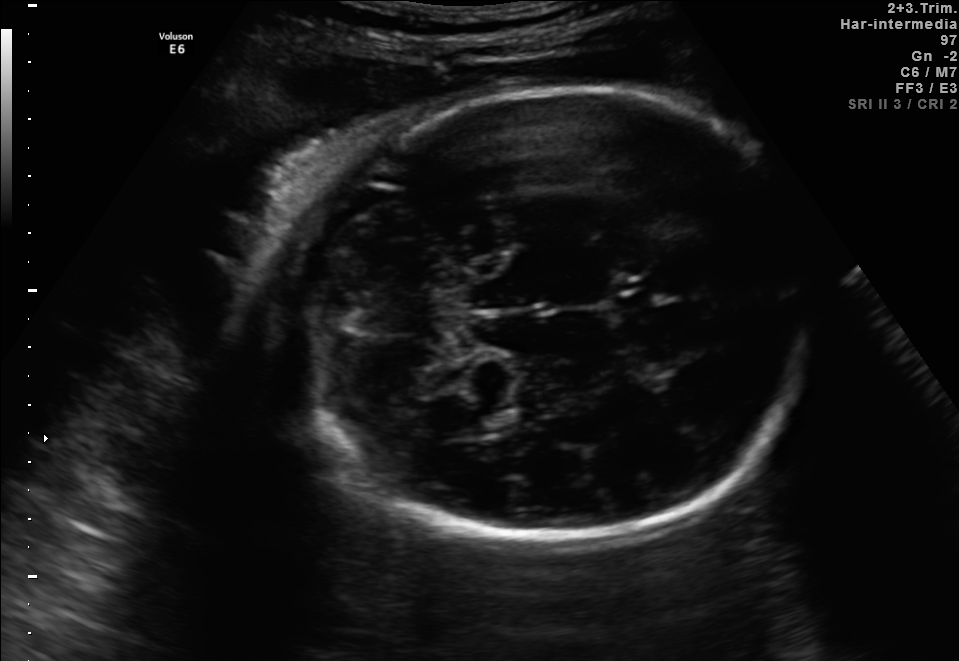
In this fetal brain, trans-thalamic plane, give bounding boxes for the head outline, cavum septum pellucidum (CSP), and lateral ventricle (LV), where visible.

Head: [288,91,815,544]
Lateral ventricle: [461,405,521,442]